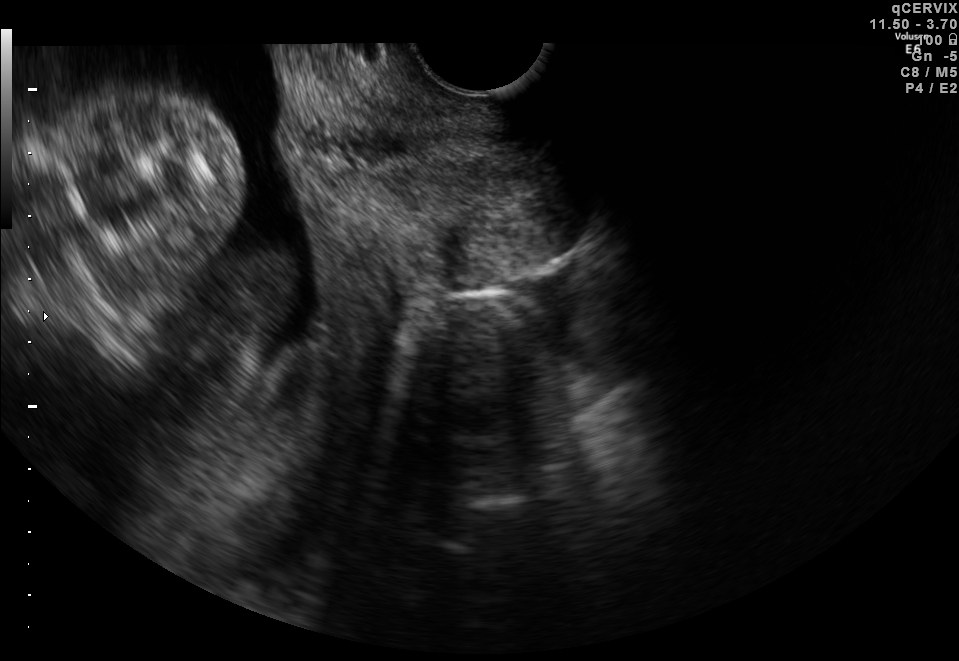
Identify the standard plane in this ultrasound image: fetal abdomen, fetal brain, fetal femur, fetal thorax, maternal cervix, or other. If it's fetal brain and one of the three standard brain planes (trans-thalamic, trans-cerebellum, trans-ventricular), name which.

Maternal cervix